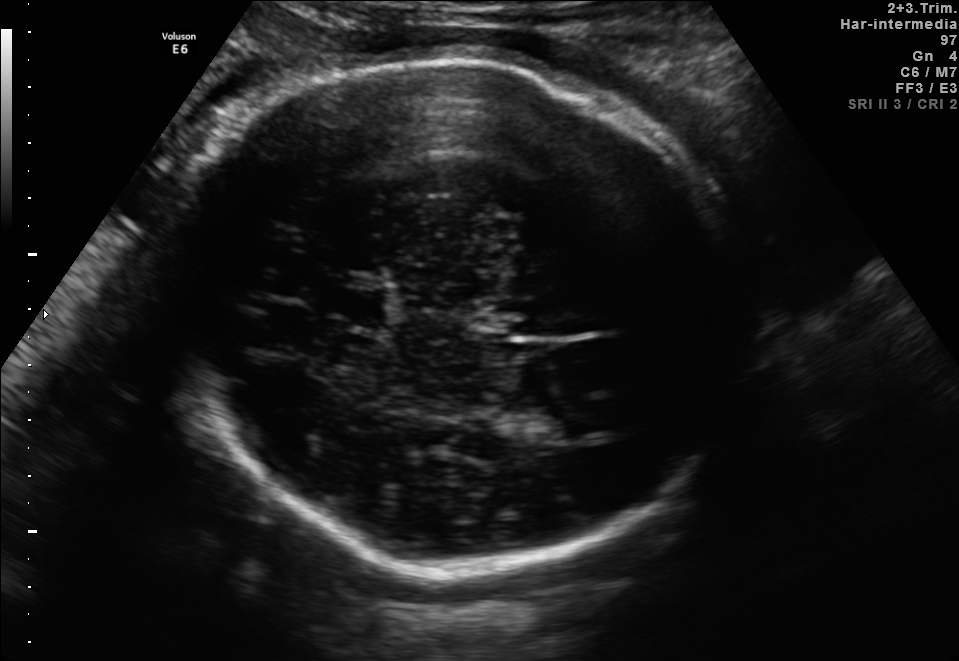
In this fetal brain, trans-thalamic plane, give the bounding box of the cavum septum pellucidum.

[337,286,387,330]